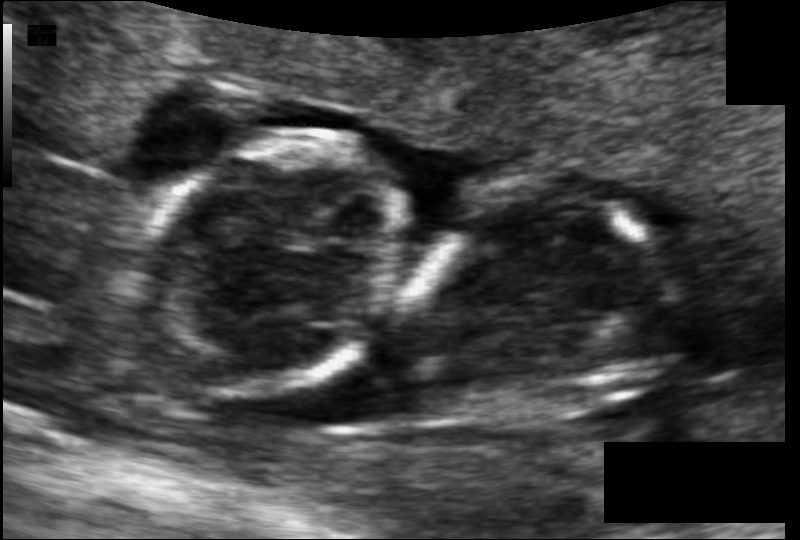
In this fetal head ultrasound, give the bounding box of the fetal head. Image width: 68.1 mm.

[138,140,401,392]